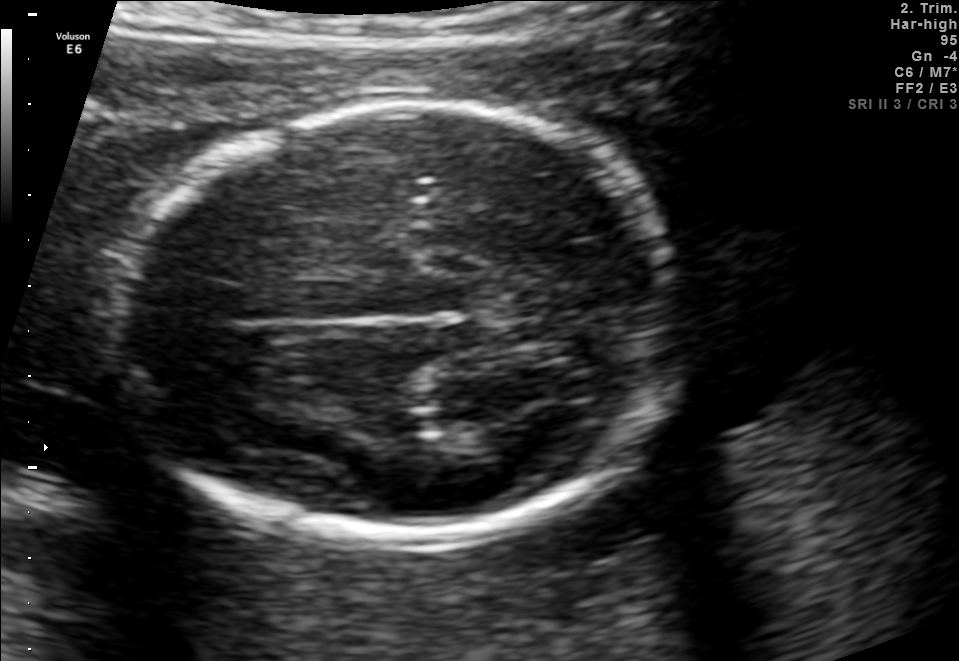
Fetal brain, trans-thalamic plane. Where is the lateral ventricle?

Lateral ventricle bounding box: [465,411,549,458]